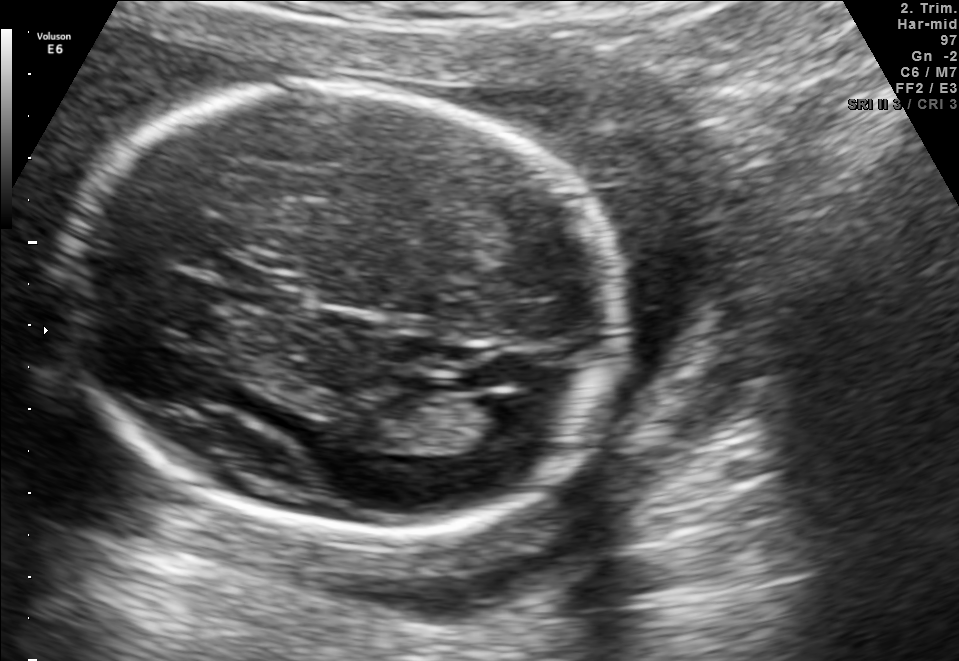
Fetal brain, trans-ventricular plane. Give [x1,y1,x2,y2] bounding boxes for each visible structure among: fetal head, CSP, LV.

Head: [50,75,633,540]
CSP: [229,265,305,315]
Lateral ventricle: [478,388,558,443]